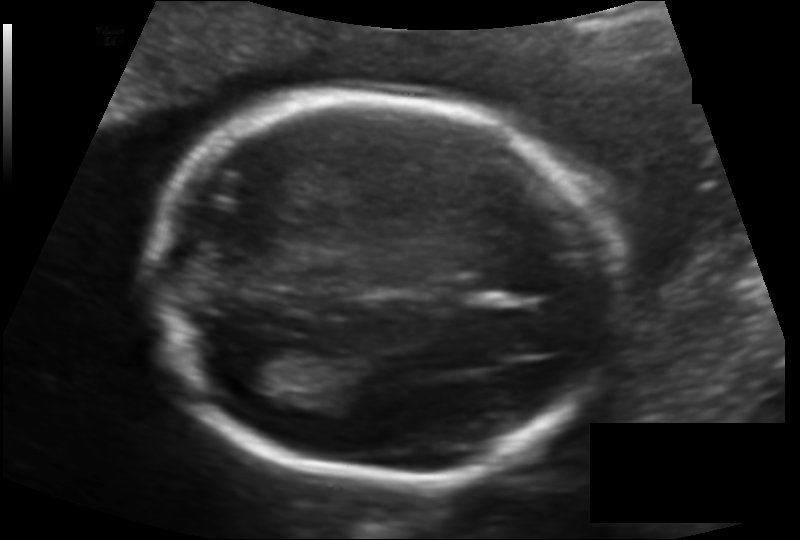
In this fetal head ultrasound, give the bounding box of the lateral ventricle. Image width: 102.7 mm.

[231,338,321,403]